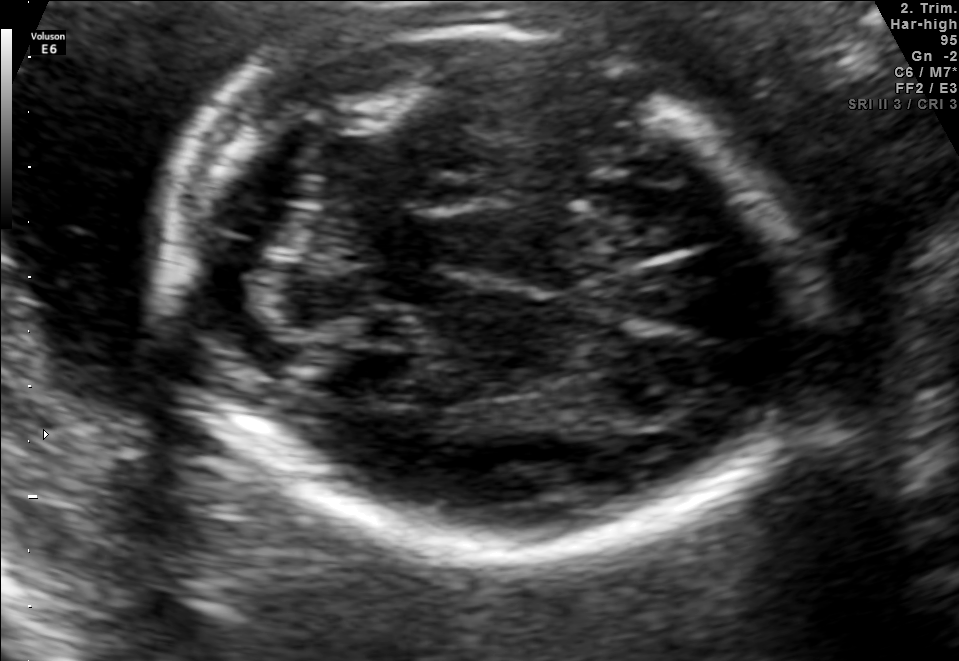
This is a 2D ultrasound frame. Does it show fetal abdomen, fetal brain, fetal femur, fetal thorax, maternal cervix, or other? If it's fetal brain and one of the three standard brain planes (trans-thalamic, trans-cerebellum, trans-ventricular), name which.

Fetal brain (trans-cerebellum plane)